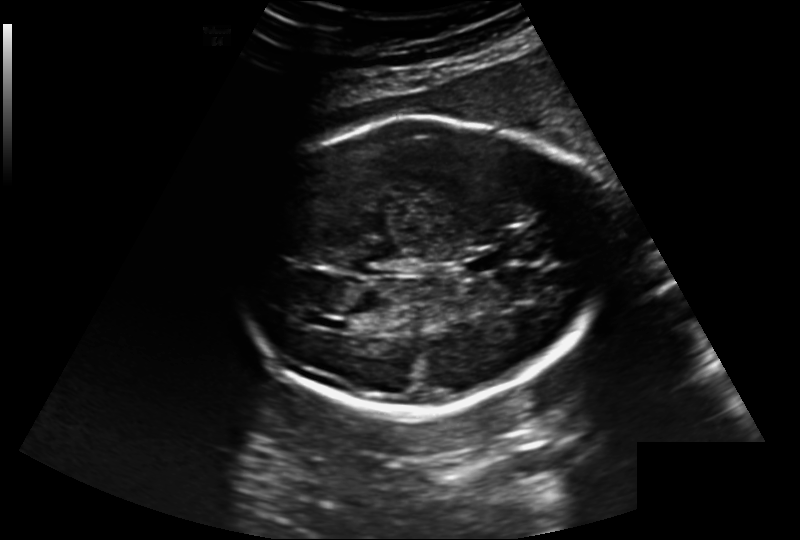
Fetal head ultrasound. Image width: 175.6 mm. Locate the cavum septum pellucidum.

CSP: [462,251,500,278]